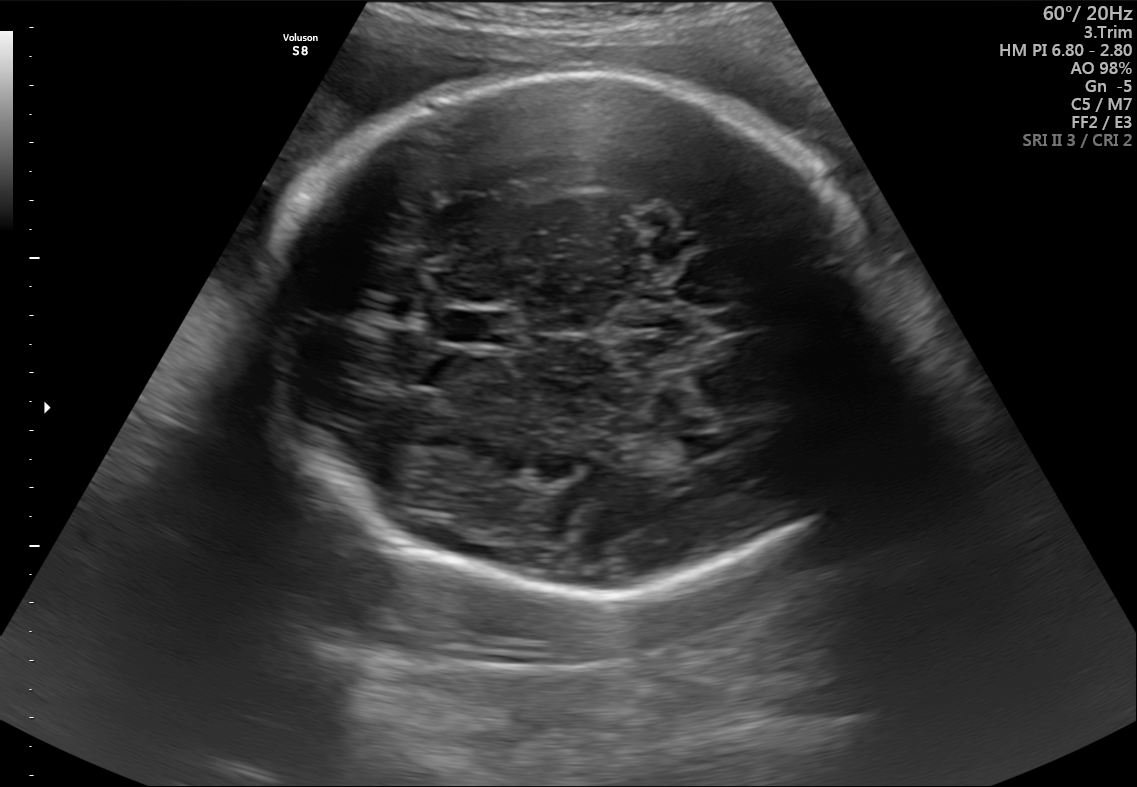
In this fetal brain, trans-thalamic plane, give the bounding box of the cavum septum pellucidum.

[445,310,515,345]